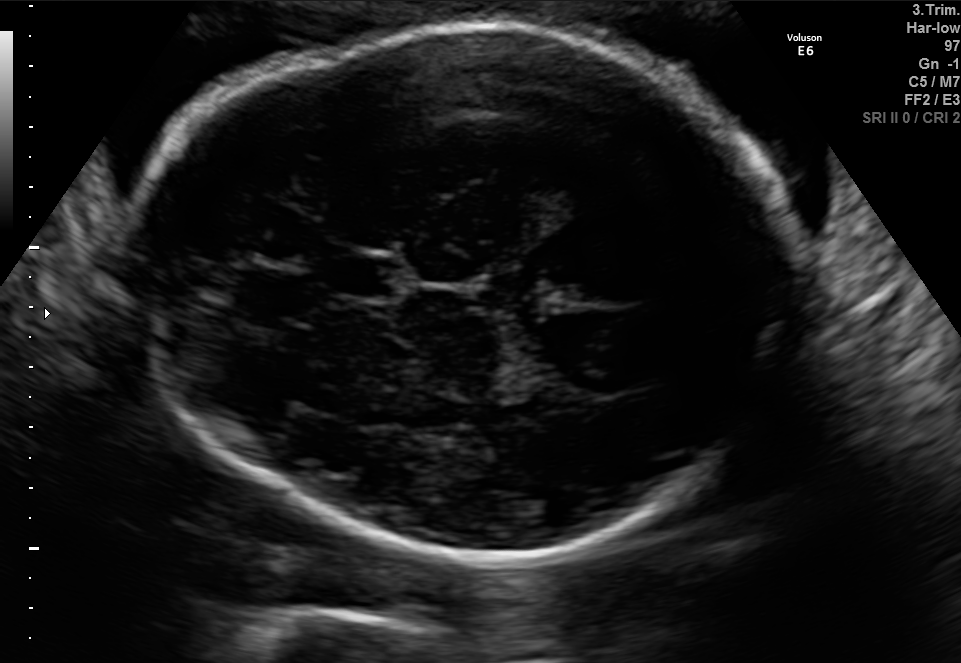
Fetal brain, trans-thalamic plane. Locate the fetal head and, if visible, the cavum septum pellucidum (CSP) and lateral ventricle (LV). Give bounding boxes as [x1,y1,x2,y2].

Head: [121,24,800,561]
CSP: [335,253,399,299]